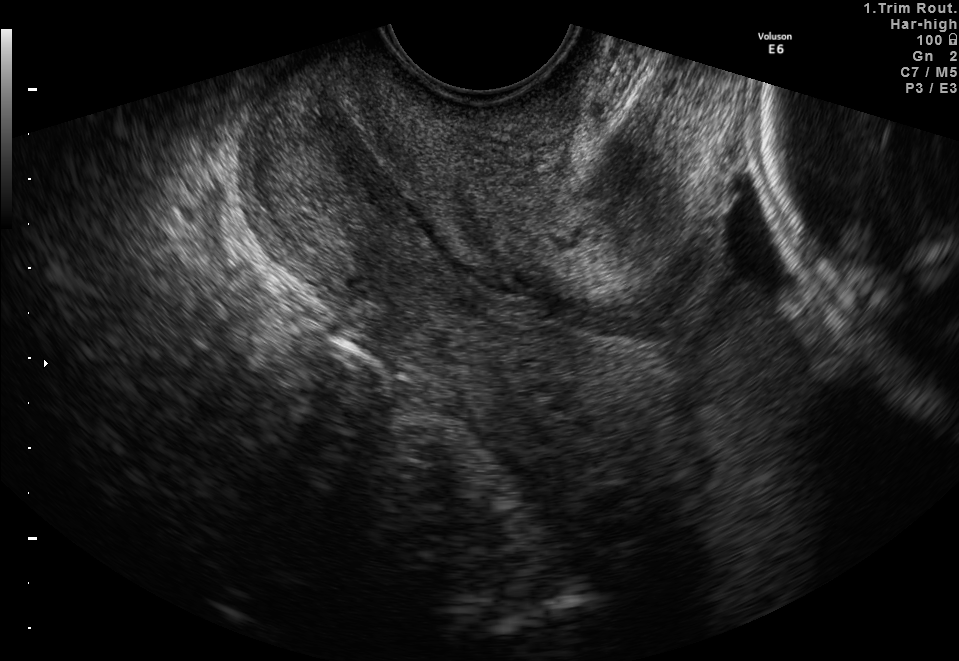
This is a 2D ultrasound frame. Does it show fetal abdomen, fetal brain, fetal femur, fetal thorax, maternal cervix, or other? If it's fetal brain and one of the three standard brain planes (trans-thalamic, trans-cerebellum, trans-ventricular), name which.

Maternal cervix